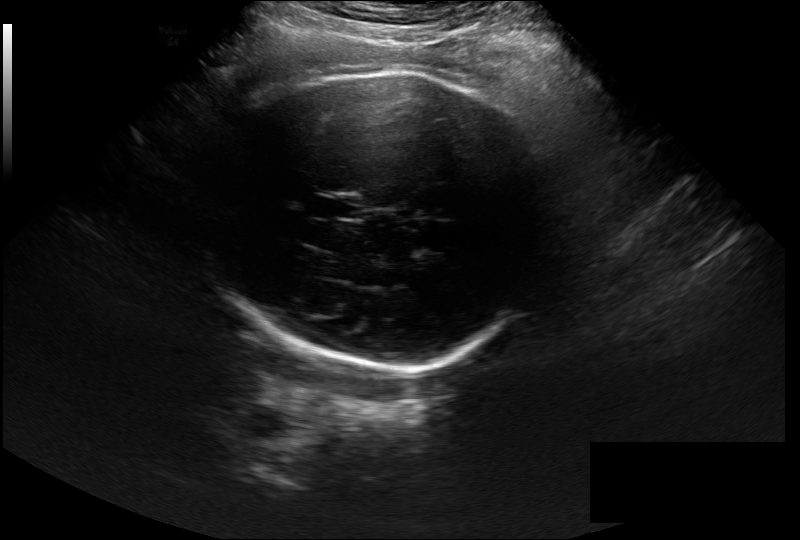
In this fetal head ultrasound, give bounding boxes for the head outline, cavum septum pellucidum (CSP), and lateral ventricle (LV), where visible. Image width: 237.6 mm.

Head: [209,73,549,371]
CSP: [317,192,363,221]